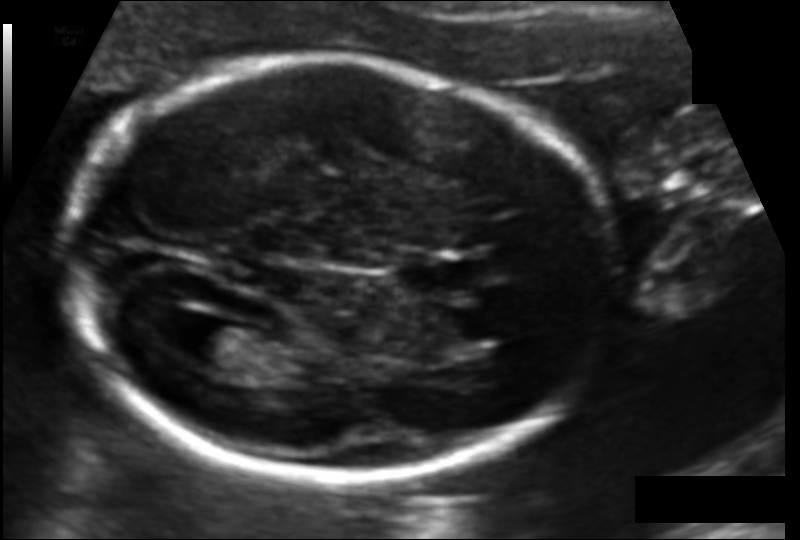
Fetal head ultrasound. Image width: 91.0 mm. Where is the cavum septum pellucidum?

CSP bounding box: [398,255,466,296]